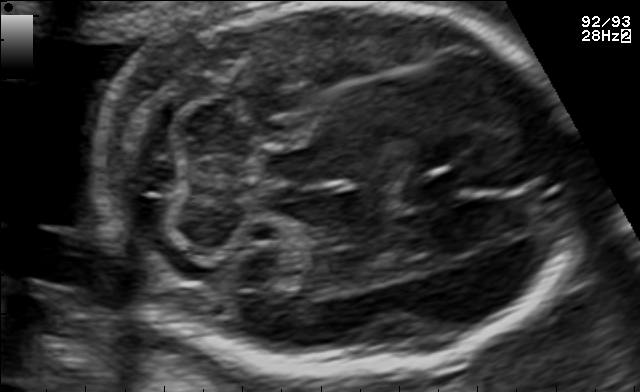
Which standard ultrasound plane is shown: fetal abdomen, fetal brain, fetal femur, fetal thorax, maternal cervix, or other? If it's fetal brain and one of the three standard brain planes (trans-thalamic, trans-cerebellum, trans-ventricular), name which.

Fetal brain (trans-cerebellum plane)